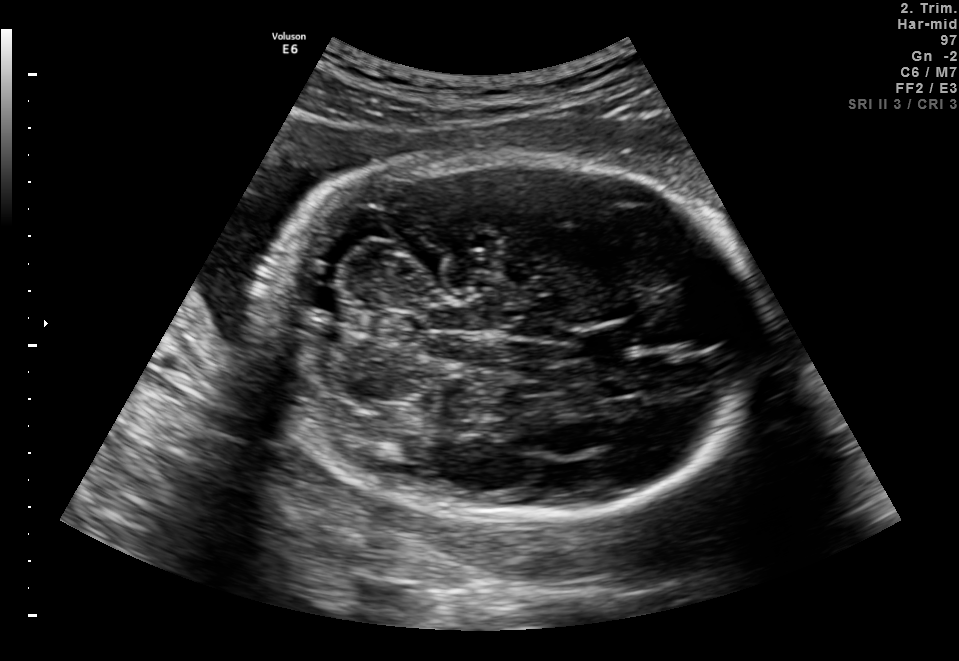
Fetal brain, trans-cerebellum plane. Give [x1,y1,x2,y2] bounding boxes for each visible structure among: fetal head, CSP, LV.

Head: [265,151,760,526]
CSP: [568,318,638,362]